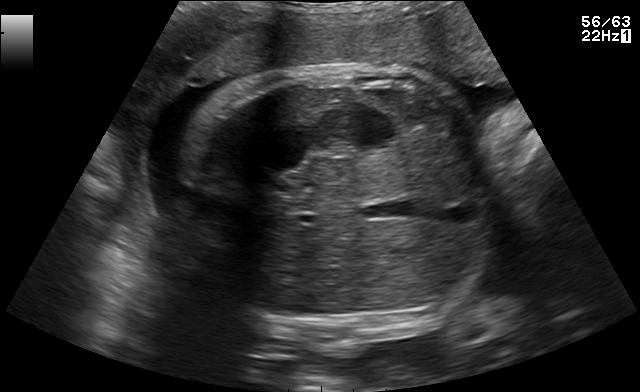
Identify the standard plane in this ultrasound image: fetal abdomen, fetal brain, fetal femur, fetal thorax, maternal cervix, or other. If it's fetal brain and one of the three standard brain planes (trans-thalamic, trans-cerebellum, trans-ventricular), name which.

Fetal abdomen